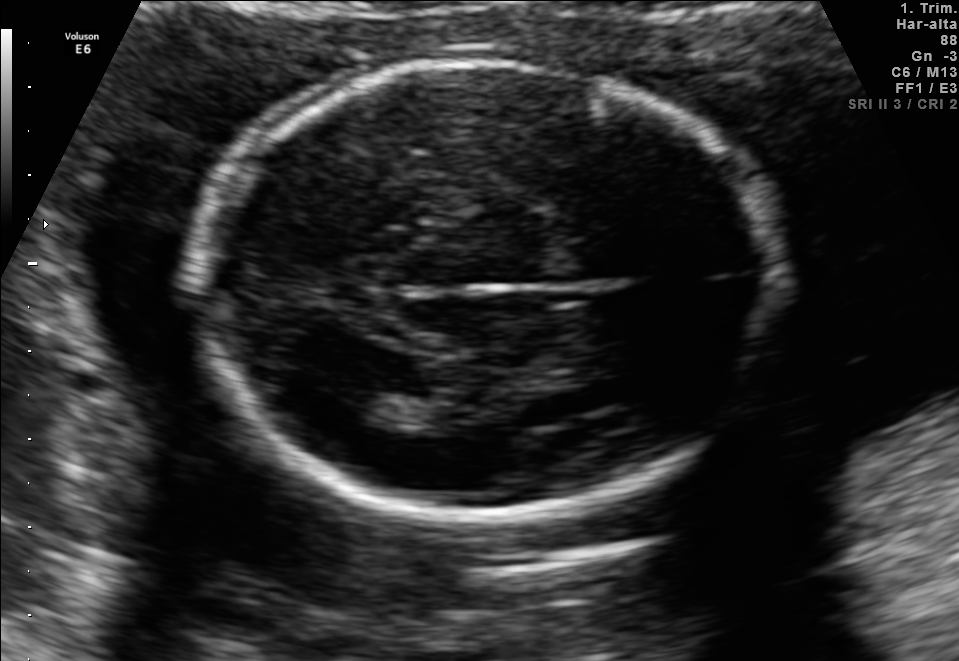
In this fetal brain, trans-thalamic plane, give bounding boxes for the head outline, cavum septum pellucidum (CSP), and lateral ventricle (LV), where visible.

Head: [196,63,779,518]
Lateral ventricle: [325,376,405,434]